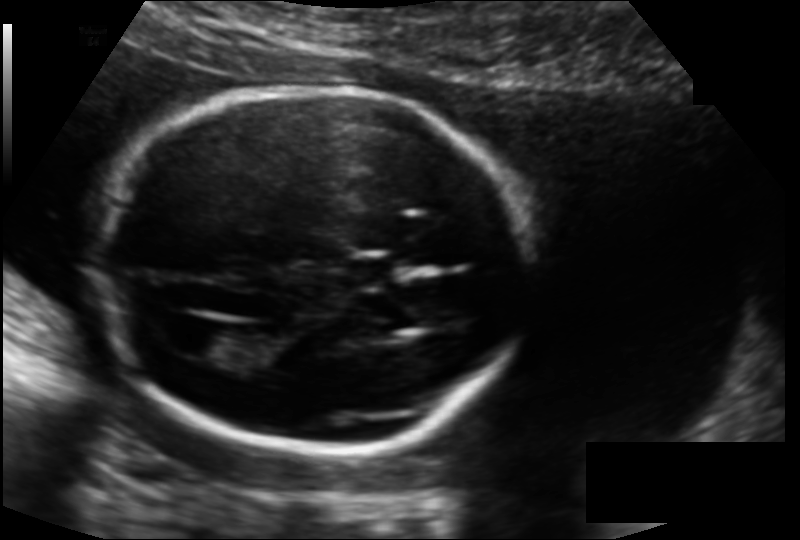
Fetal head ultrasound. Image width: 107.7 mm. Locate the fetal head.

Head: [93,86,526,451]